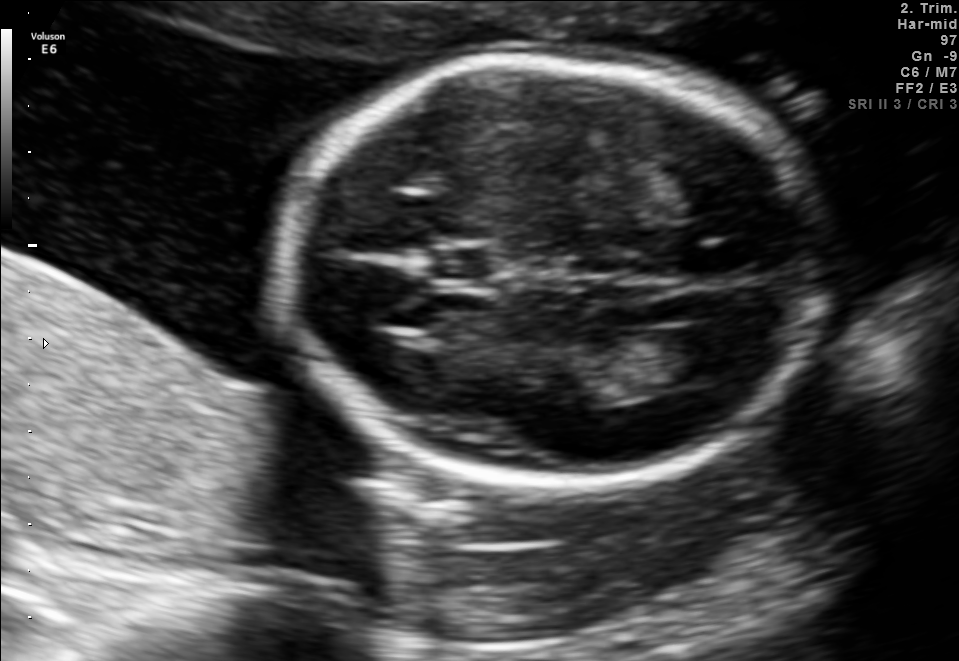
Fetal brain, trans-ventricular plane. Where is the cavum septum pellucidum?

CSP bounding box: [434,250,488,277]